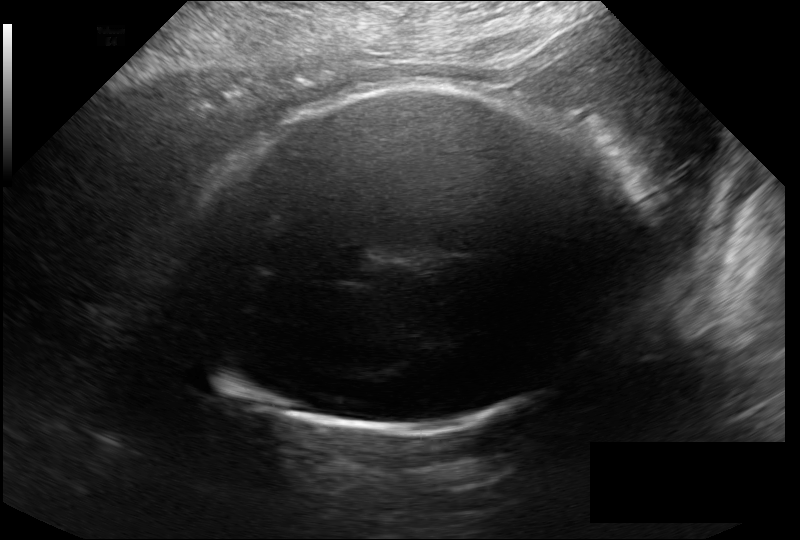
Fetal head ultrasound. Image width: 196.8 mm. Locate the fetal head and, if visible, the cavum septum pellucidum (CSP) and lateral ventricle (LV). Give bounding boxes as [x1,y1,x2,y2].

Head: [182,84,642,431]